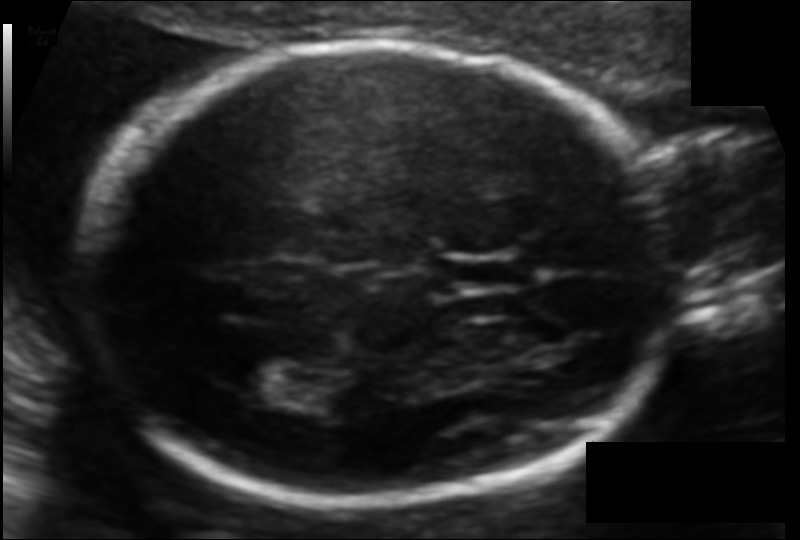
Measure the fetal head circumference shown in this ultrasound image. Image width: 83.2 mm.

Head circumference: 177.4 mm.